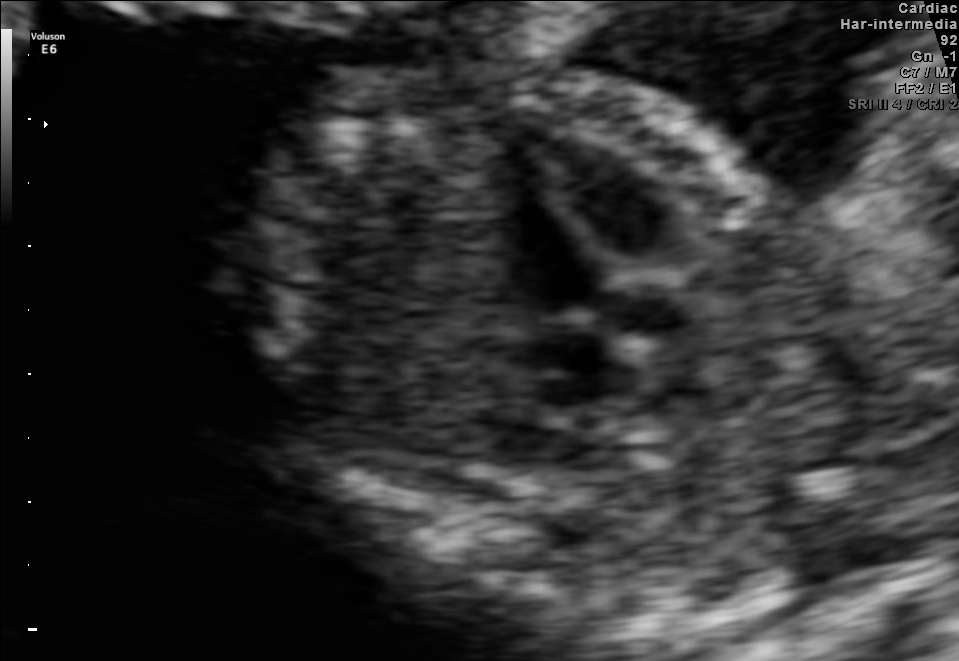
Identify the standard plane in this ultrasound image: fetal abdomen, fetal brain, fetal femur, fetal thorax, maternal cervix, or other. If it's fetal brain and one of the three standard brain planes (trans-thalamic, trans-cerebellum, trans-ventricular), name which.

Fetal thorax